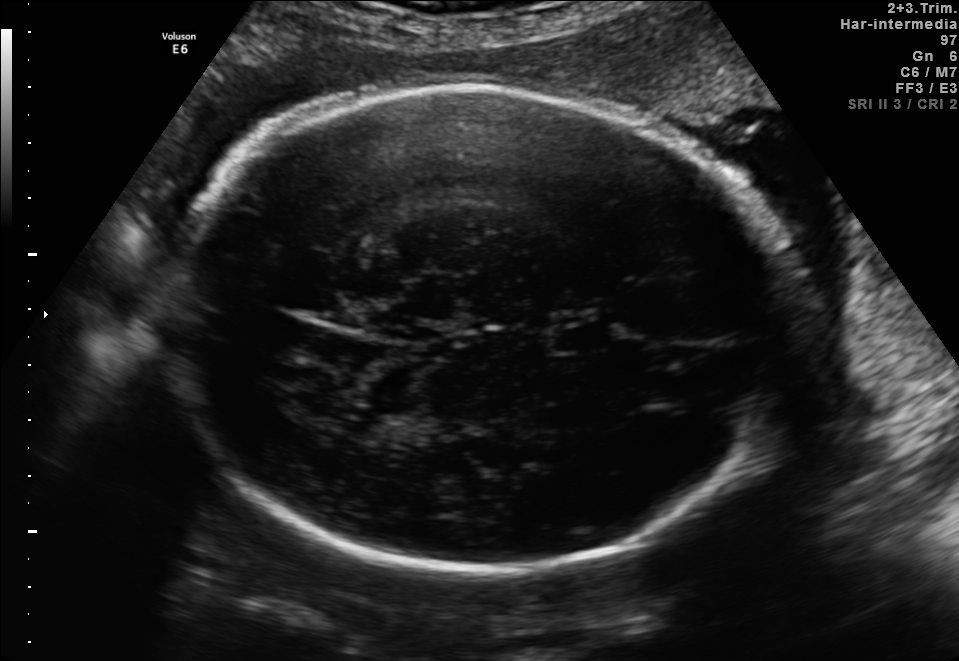
Fetal brain, trans-thalamic plane. Give [x1,y1,x2,y2] bounding boxes for each visible structure among: fetal head, CSP, LV.

Head: [174,84,801,575]
CSP: [553,324,615,352]